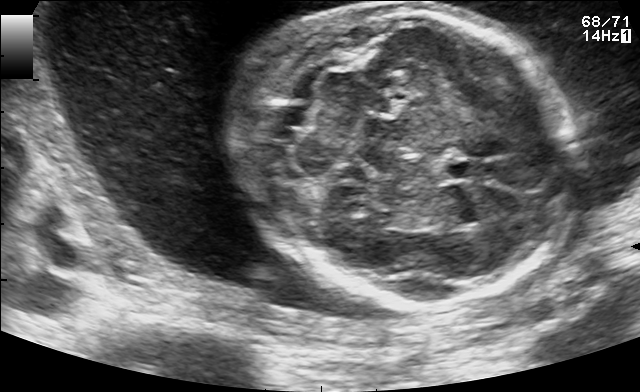
In this fetal brain, trans-cerebellum plane, give the bounding box of the fetal head.

[238,2,579,305]